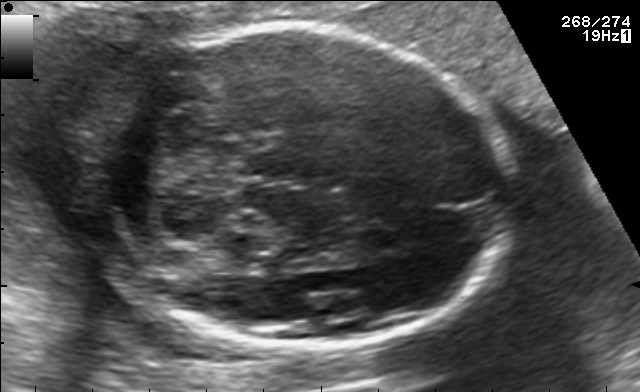
Fetal brain, trans-cerebellum plane. Give [x1,y1,x2,y2] bounding boxes for each visible structure among: fetal head, CSP, LV.

Head: [91,26,511,348]